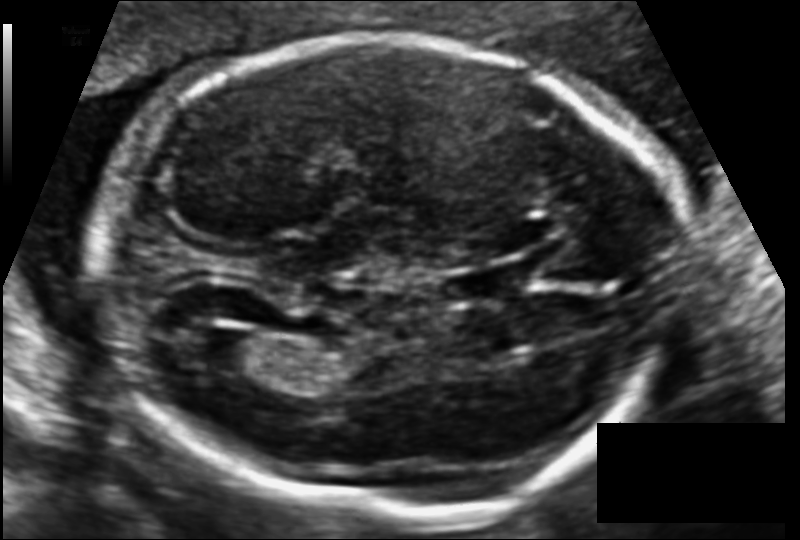
Fetal head ultrasound. Image width: 92.7 mm. Locate the fetal head.

Head: [99,36,676,514]